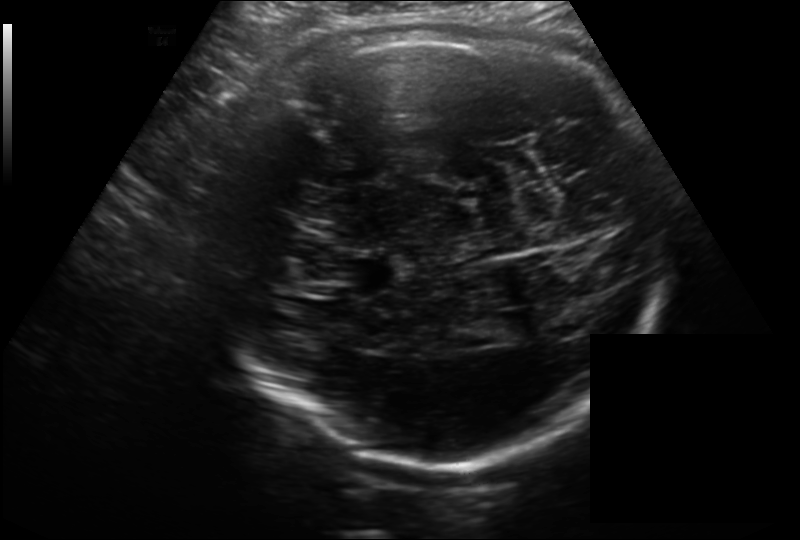
What is the fetal head circumference? Image width is 171.5 mm.

311.2 mm